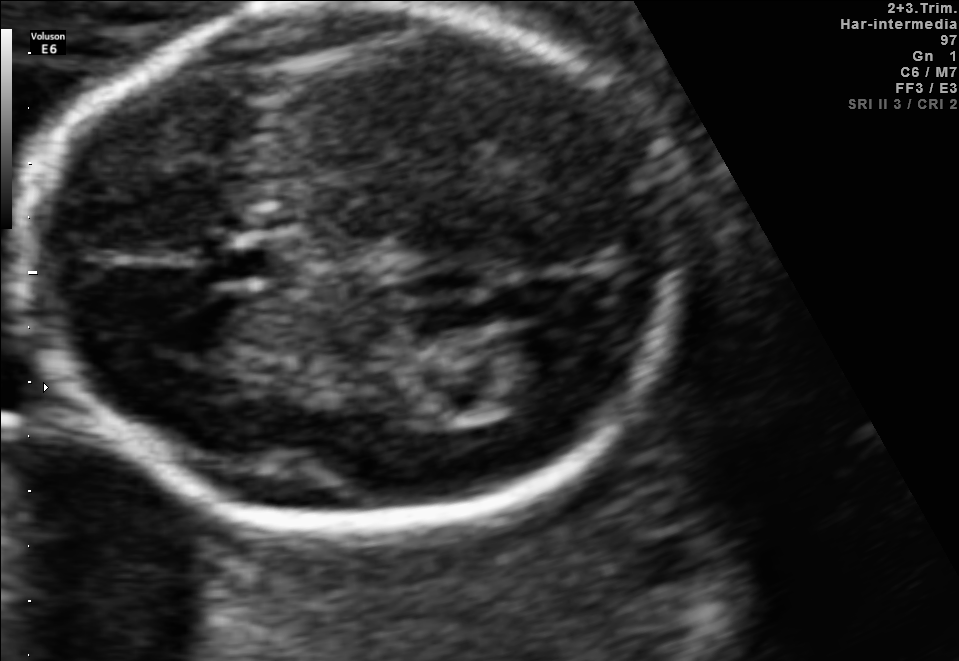
Fetal brain, trans-thalamic plane. Where is the fetal head?

Head bounding box: [16,3,687,546]